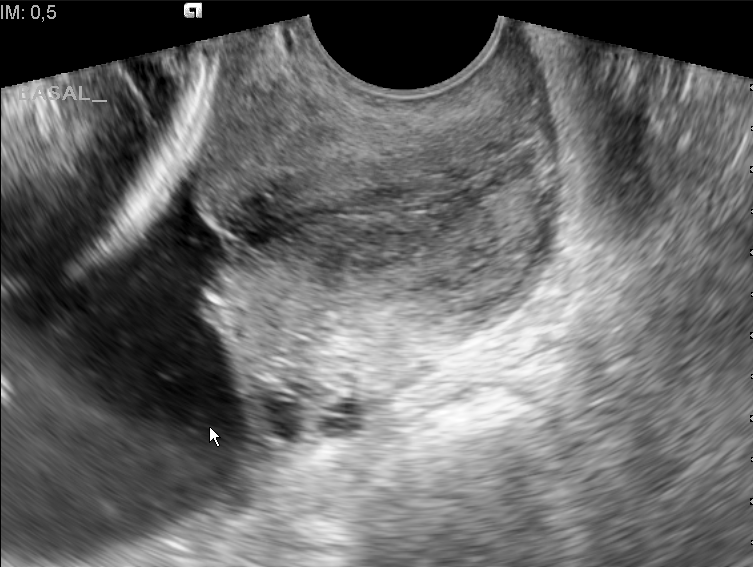
This is a 2D ultrasound frame. Does it show fetal abdomen, fetal brain, fetal femur, fetal thorax, maternal cervix, or other? If it's fetal brain and one of the three standard brain planes (trans-thalamic, trans-cerebellum, trans-ventricular), name which.

Maternal cervix